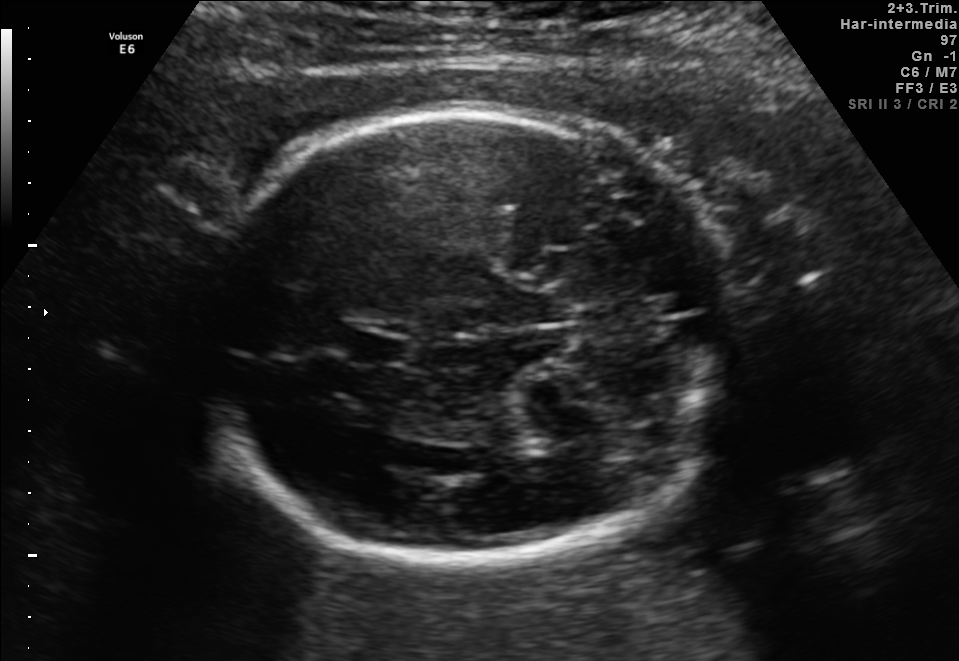
In this fetal brain, trans-cerebellum plane, give the bounding box of the cavum septum pellucidum.

[348,329,410,369]